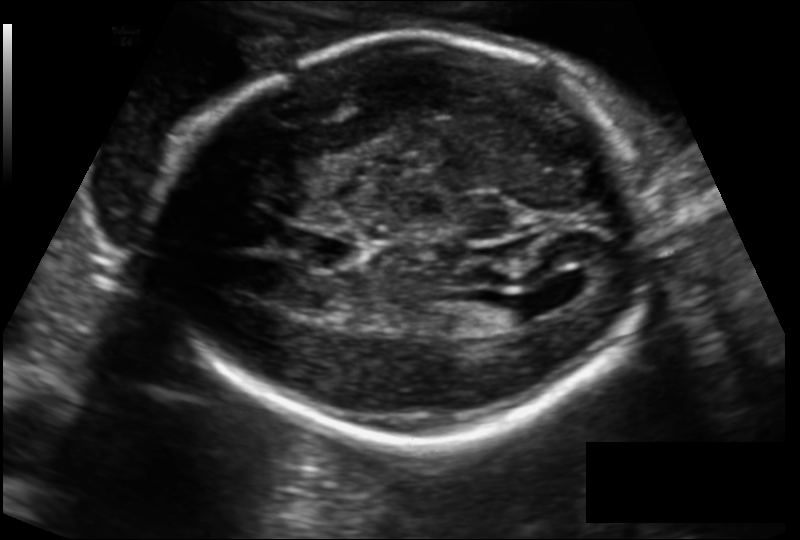
Fetal head ultrasound. Image width: 119.5 mm. Locate the lateral ventricle.

Lateral ventricle: [470,292,532,333]